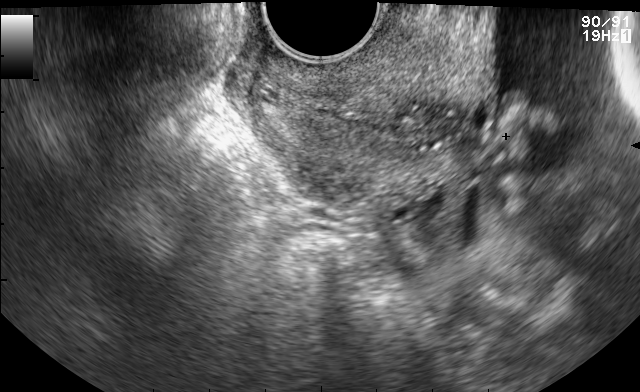
Classify this ultrasound image as one of these — fetal abdomen, fetal brain, fetal femur, fetal thorax, maternal cervix, or other. If it's fetal brain and one of the three standard brain planes (trans-thalamic, trans-cerebellum, trans-ventricular), name which.

Maternal cervix